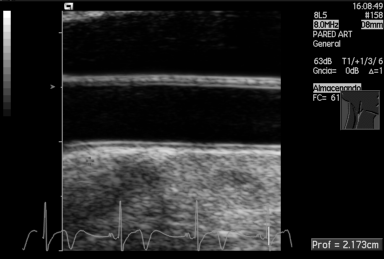
Classify this ultrasound image as one of these — fetal abdomen, fetal brain, fetal femur, fetal thorax, maternal cervix, or other. If it's fetal brain and one of the three standard brain planes (trans-thalamic, trans-cerebellum, trans-ventricular), name which.

Other